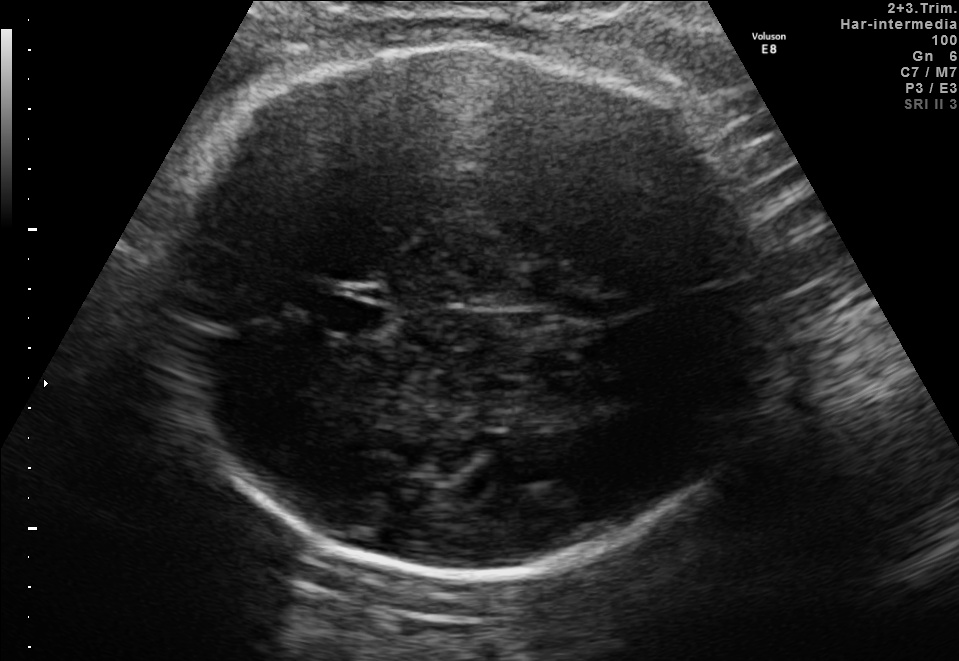
In this fetal brain, trans-thalamic plane, give the bounding box of the fetal head.

[157,44,770,573]